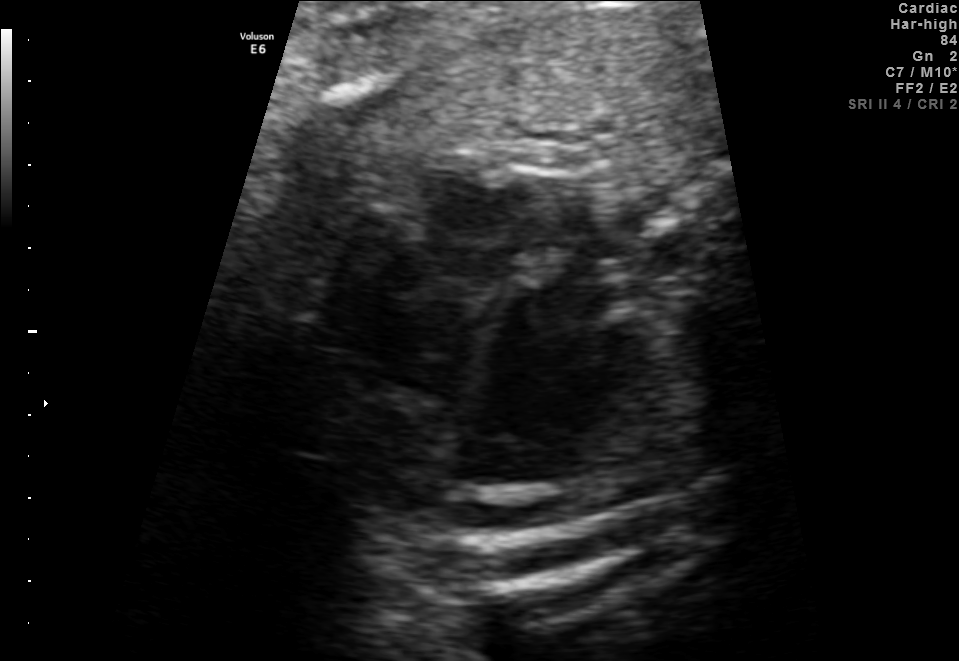
Identify the standard plane in this ultrasound image: fetal abdomen, fetal brain, fetal femur, fetal thorax, maternal cervix, or other. If it's fetal brain and one of the three standard brain planes (trans-thalamic, trans-cerebellum, trans-ventricular), name which.

Fetal thorax